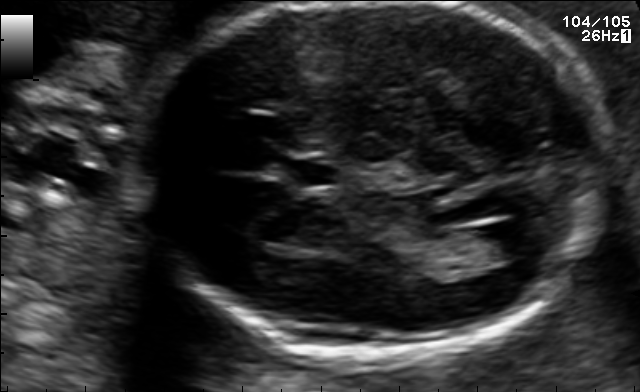
Fetal brain, trans-ventricular plane. Locate the cavum septum pellucidum.

CSP: [283,156,339,192]